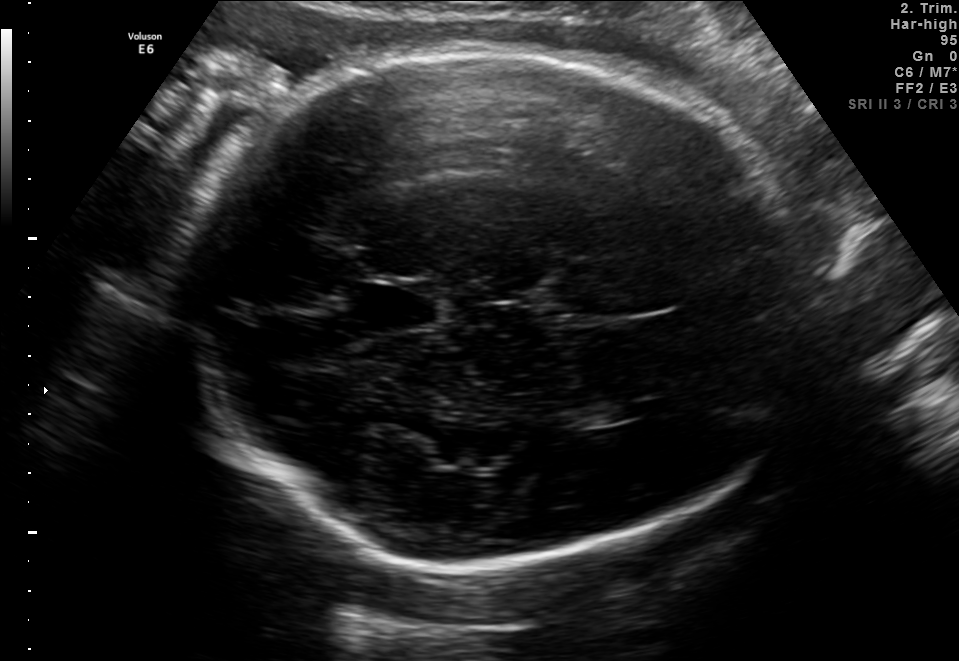
In this fetal brain, trans-thalamic plane, give the bounding box of the lateral ventricle.

[576,397,642,430]